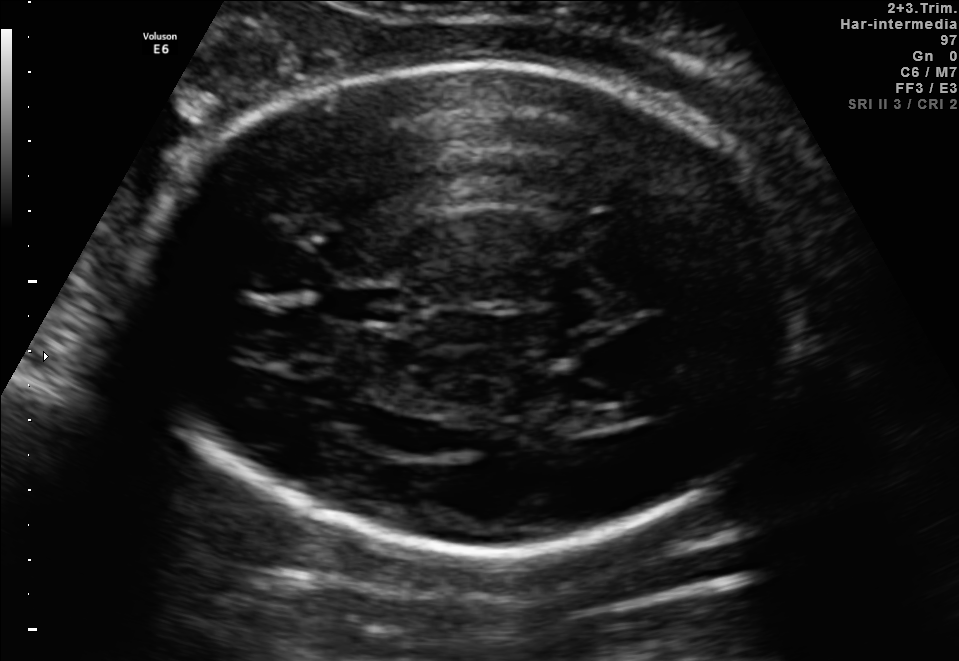
Fetal brain, trans-ventricular plane. Where is the fetal head?

Head bounding box: [137,56,816,563]